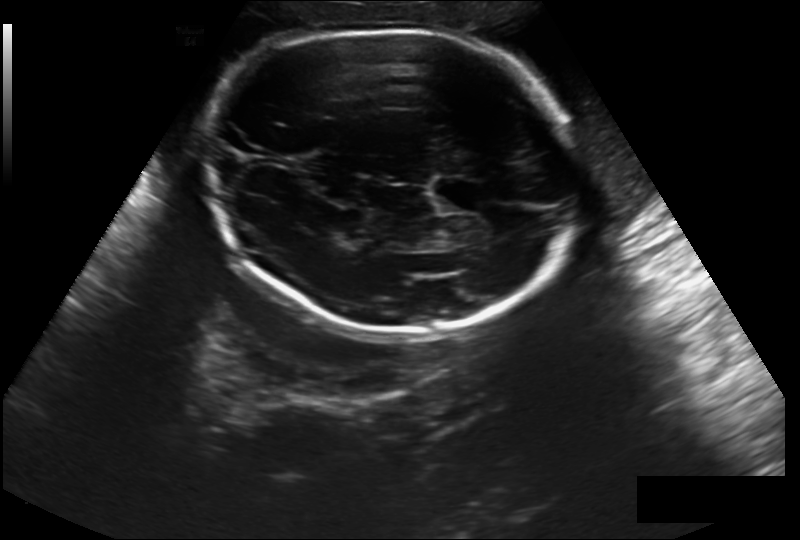
What is the fetal head circumference? Image width is 195.6 mm.

269.8 mm